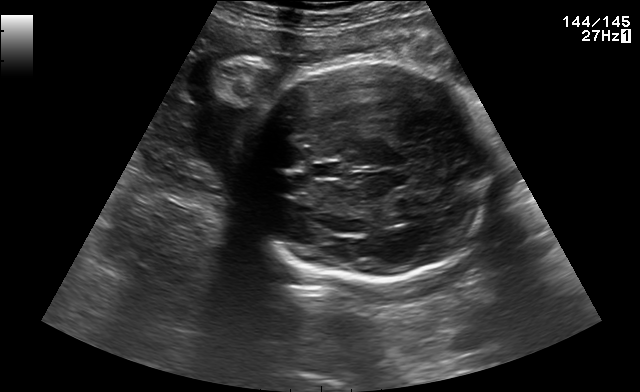
Fetal brain, trans-thalamic plane. Give [x1,y1,x2,y2] bounding boxes for each visible structure among: fetal head, CSP, LV.

Head: [238,64,500,279]
CSP: [312,161,344,179]